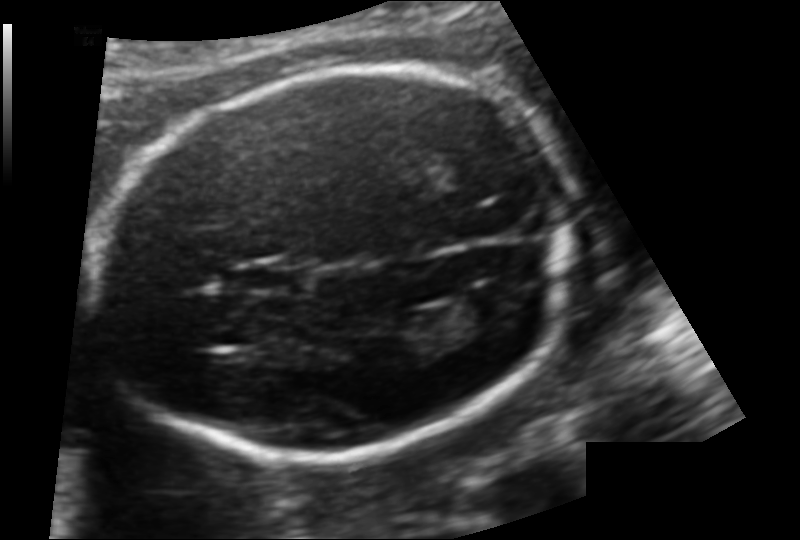
Fetal head ultrasound. Image width: 98.8 mm. Where is the lateral ventricle?

Lateral ventricle bounding box: [443,282,510,337]